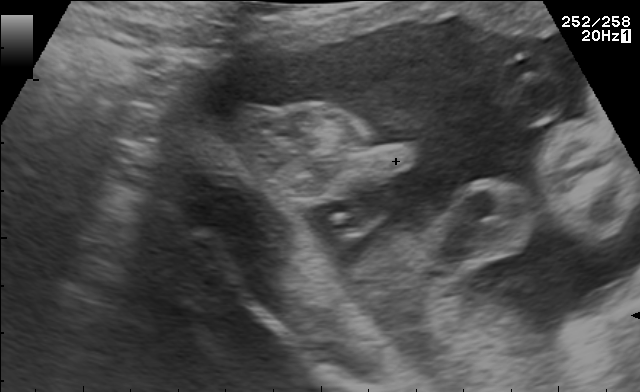
Identify the standard plane in this ultrasound image: fetal abdomen, fetal brain, fetal femur, fetal thorax, maternal cervix, or other. If it's fetal brain and one of the three standard brain planes (trans-thalamic, trans-cerebellum, trans-ventricular), name which.

Other